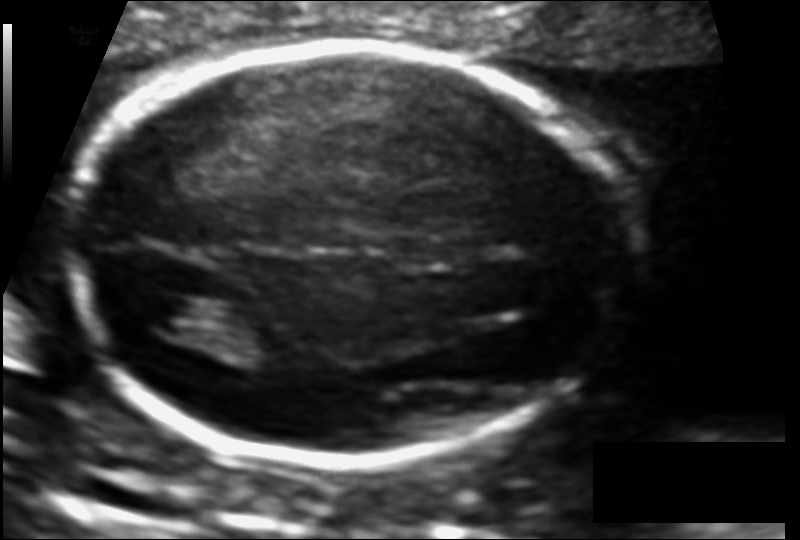
Fetal head ultrasound. Image width: 88.9 mm. Where is the cavum septum pellucidum?

CSP bounding box: [391,236,464,269]